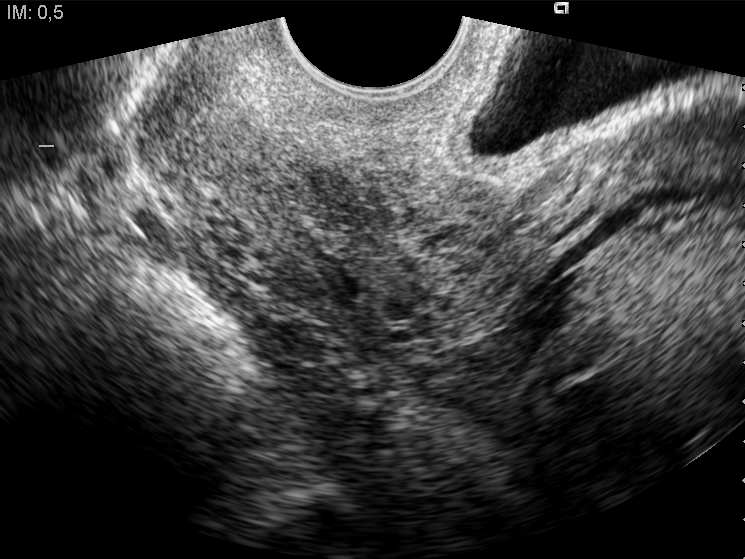
Classify this ultrasound image as one of these — fetal abdomen, fetal brain, fetal femur, fetal thorax, maternal cervix, or other. If it's fetal brain and one of the three standard brain planes (trans-thalamic, trans-cerebellum, trans-ventricular), name which.

Maternal cervix